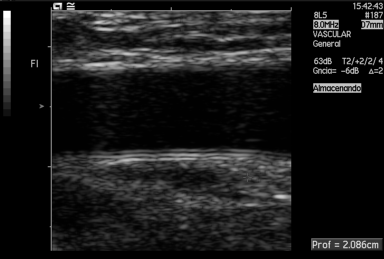
This is a 2D ultrasound frame. Does it show fetal abdomen, fetal brain, fetal femur, fetal thorax, maternal cervix, or other? If it's fetal brain and one of the three standard brain planes (trans-thalamic, trans-cerebellum, trans-ventricular), name which.

Other